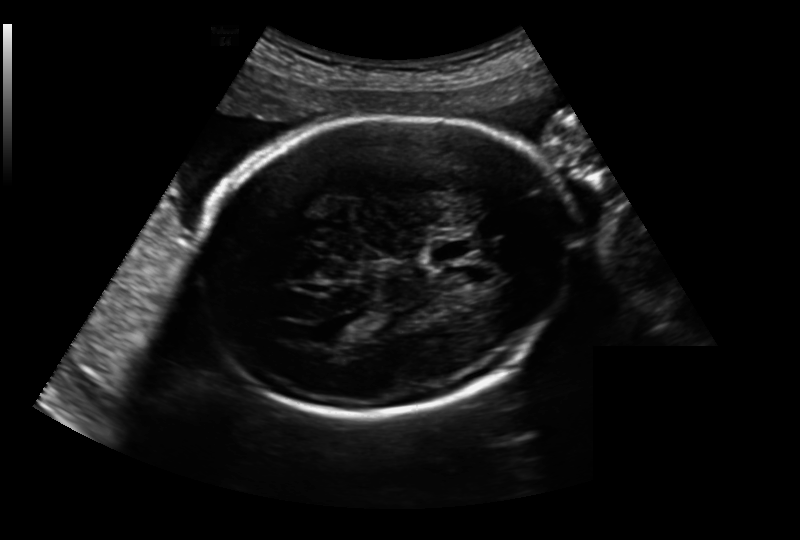
In this fetal head ultrasound, give the bounding box of the fetal head. Image width: 170.6 mm.

[193,117,576,413]